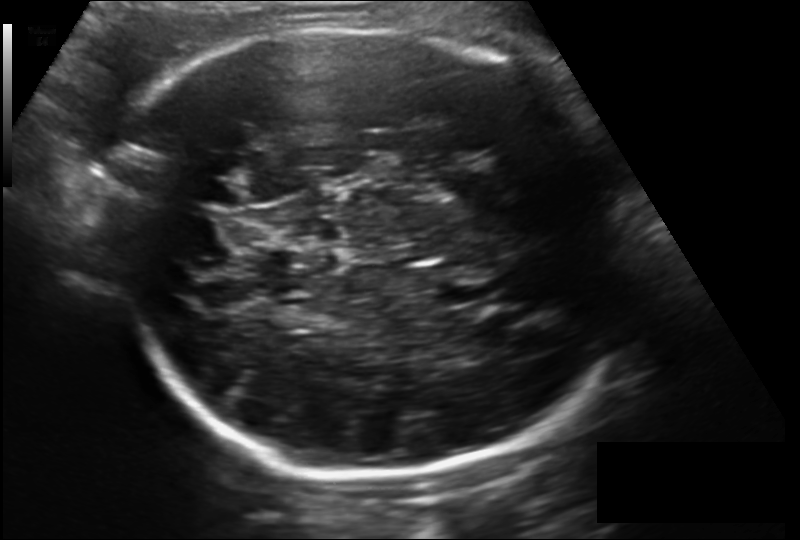
Measure the fetal head circumference shown in this ultrasound image. Image width: 152.2 mm.

Head circumference: 302.8 mm.